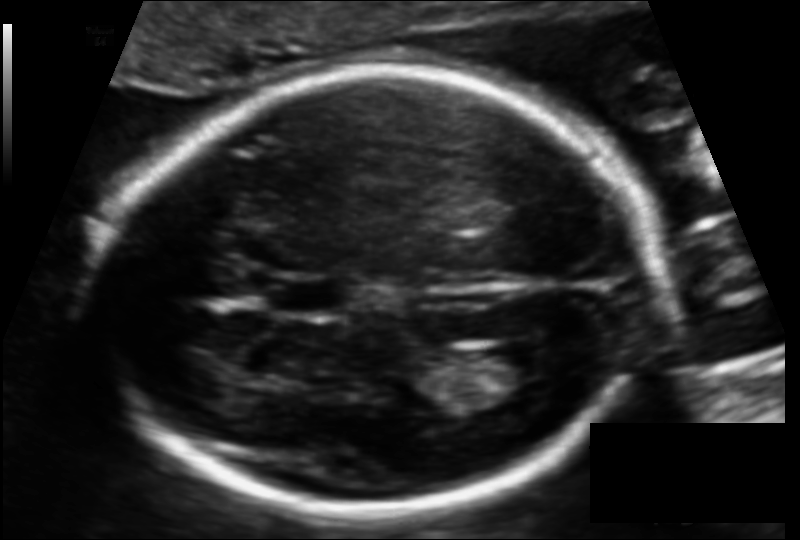
Fetal head ultrasound. Image width: 89.8 mm. Where is the fetal head?

Head bounding box: [94,69,652,511]